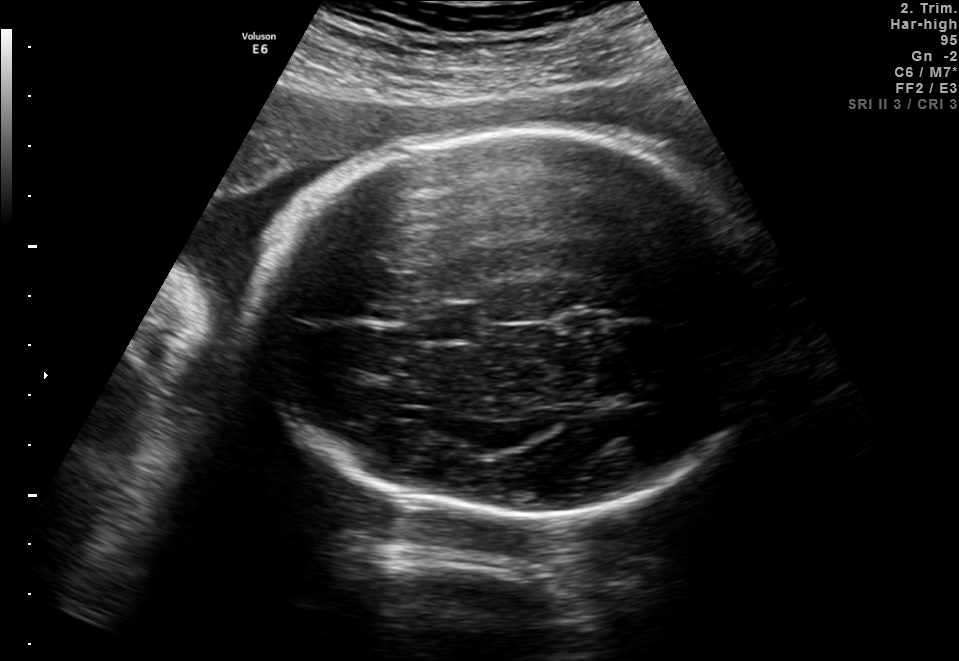
In this fetal brain, trans-thalamic plane, give the bounding box of the fetal head.

[252,128,775,517]